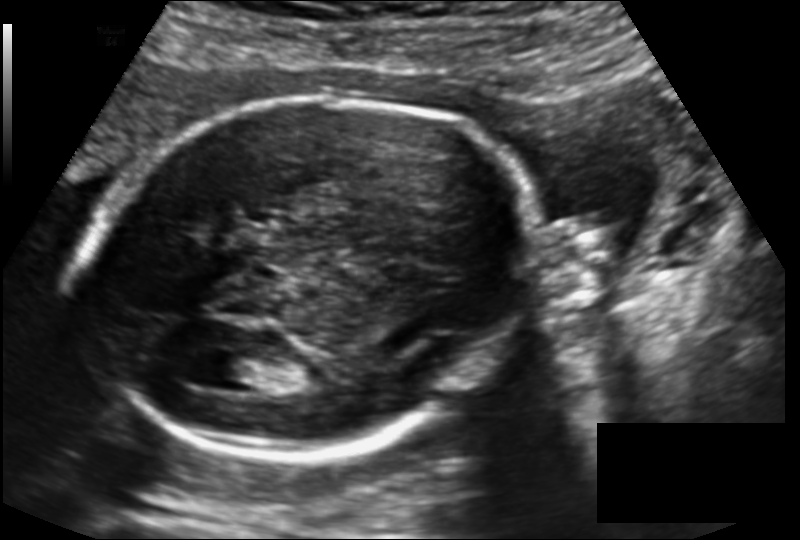
Fetal head ultrasound. Image width: 114.3 mm. Where is the fetal head?

Head bounding box: [86,95,542,452]